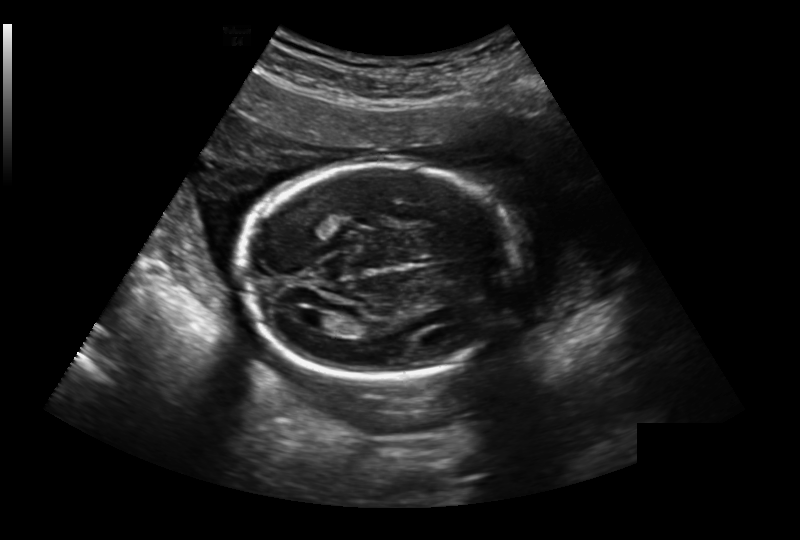
Fetal head ultrasound. Image width: 188.5 mm. Where is the lateral ventricle?

Lateral ventricle bounding box: [302,309,338,333]